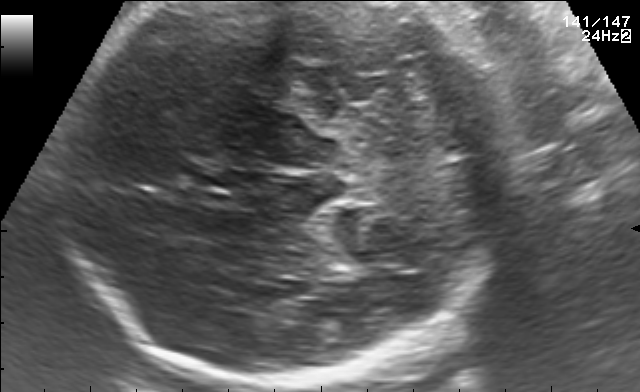
Fetal brain, trans-cerebellum plane. Locate the fetal head and, if visible, the cavum septum pellucidum (CSP) and lateral ventricle (LV). Give bounding boxes as [x1,y1,x2,y2].

Head: [67,4,498,385]